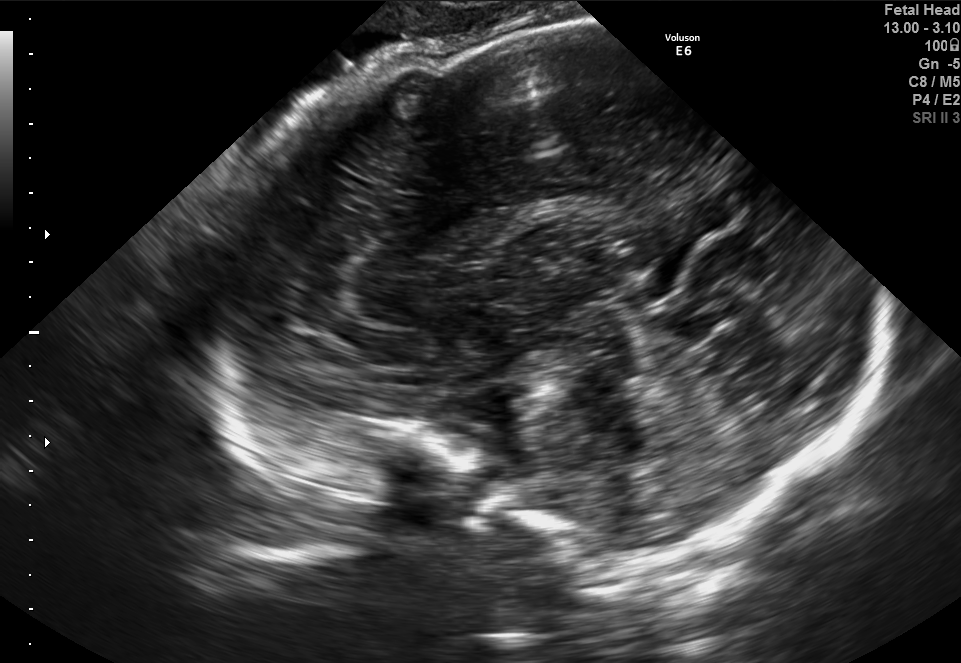
This is a 2D ultrasound frame. Does it show fetal abdomen, fetal brain, fetal femur, fetal thorax, maternal cervix, or other? If it's fetal brain and one of the three standard brain planes (trans-thalamic, trans-cerebellum, trans-ventricular), name which.

Fetal brain